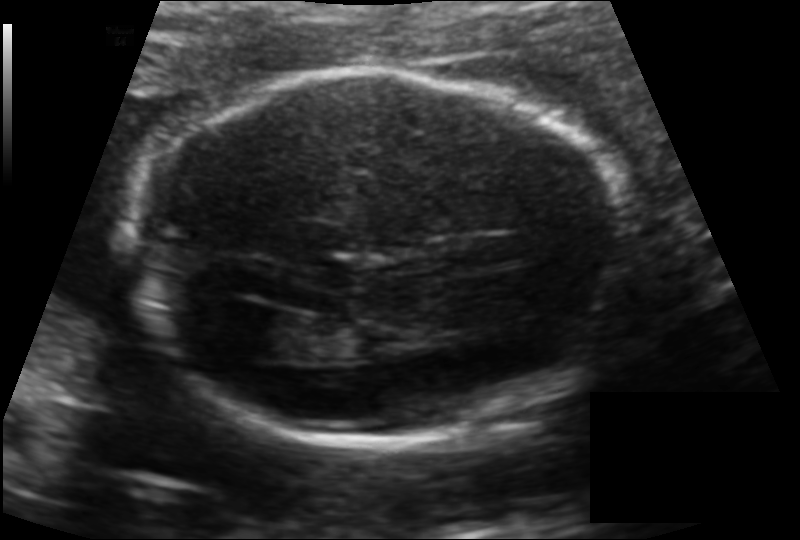
Fetal head ultrasound. Image width: 107.1 mm. Where is the fetal head?

Head bounding box: [138,69,631,441]